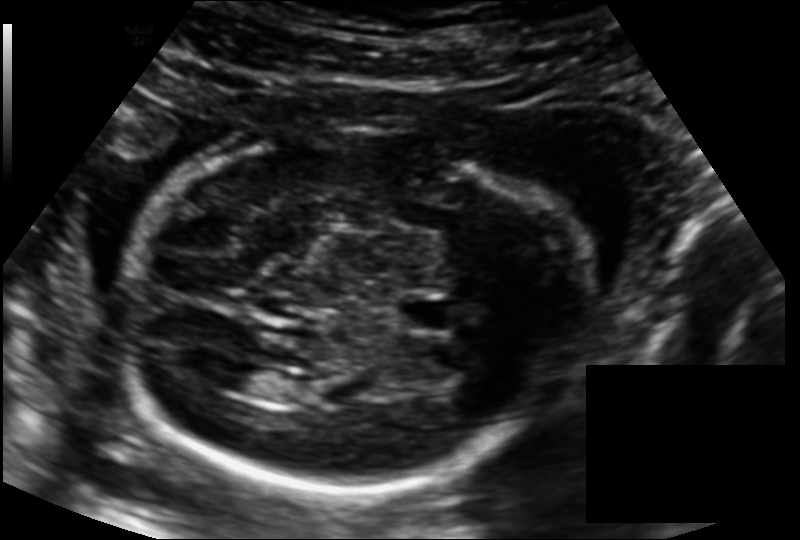
In this fetal head ultrasound, give the bounding box of the fetal head. Image width: 111.3 mm.

[118,125,588,489]